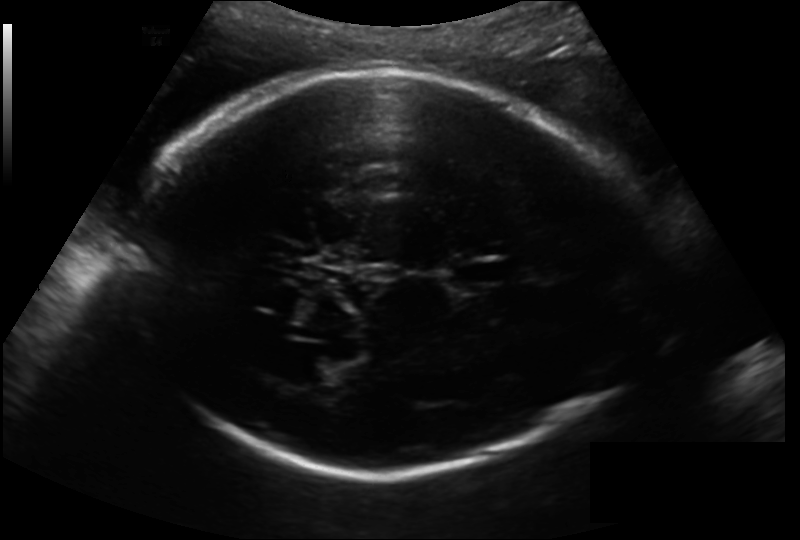
Fetal head ultrasound. Image width: 154.5 mm. Where is the fetal head?

Head bounding box: [124,71,656,477]